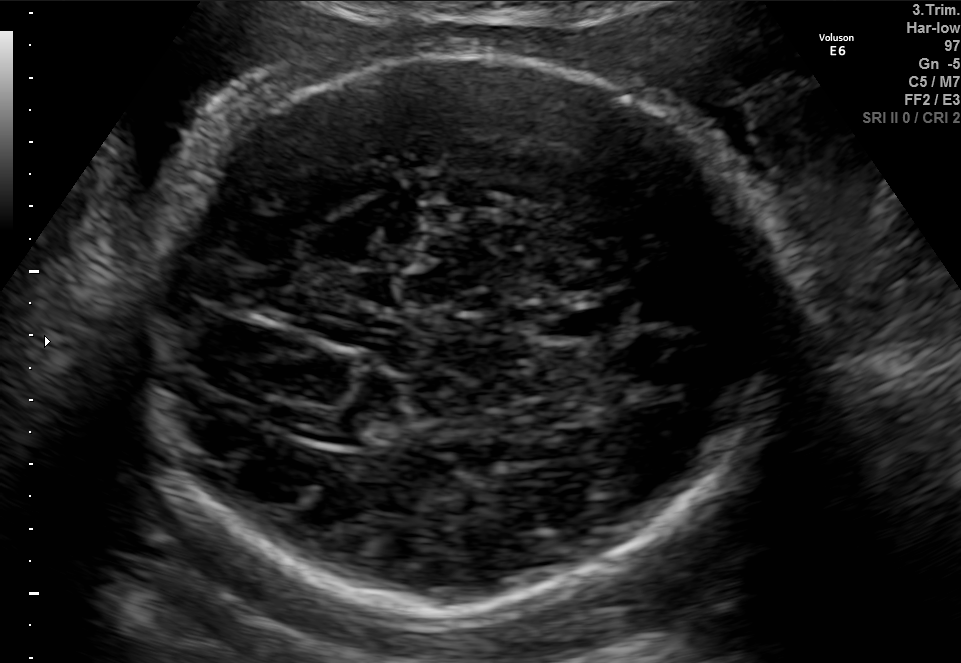
Fetal brain, trans-thalamic plane. Locate the fetal head.

Head: [144,56,791,619]